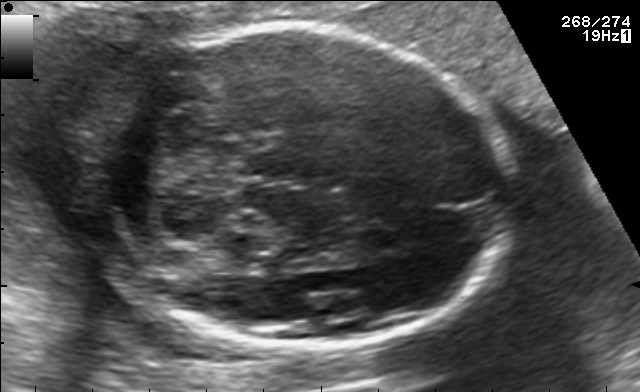
Which standard ultrasound plane is shown: fetal abdomen, fetal brain, fetal femur, fetal thorax, maternal cervix, or other? If it's fetal brain and one of the three standard brain planes (trans-thalamic, trans-cerebellum, trans-ventricular), name which.

Fetal brain (trans-cerebellum plane)